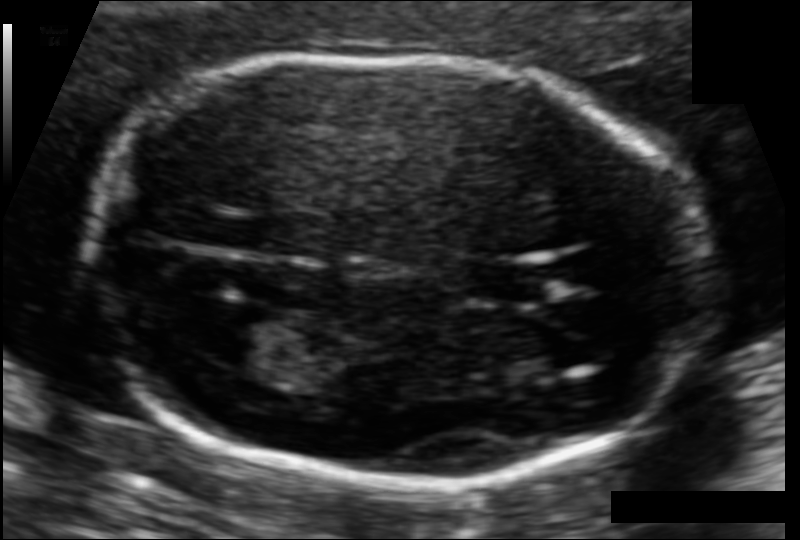
Measure the fetal head circumference shown in this ultrasound image. Image width: 73.9 mm.

Head circumference: 158.5 mm.